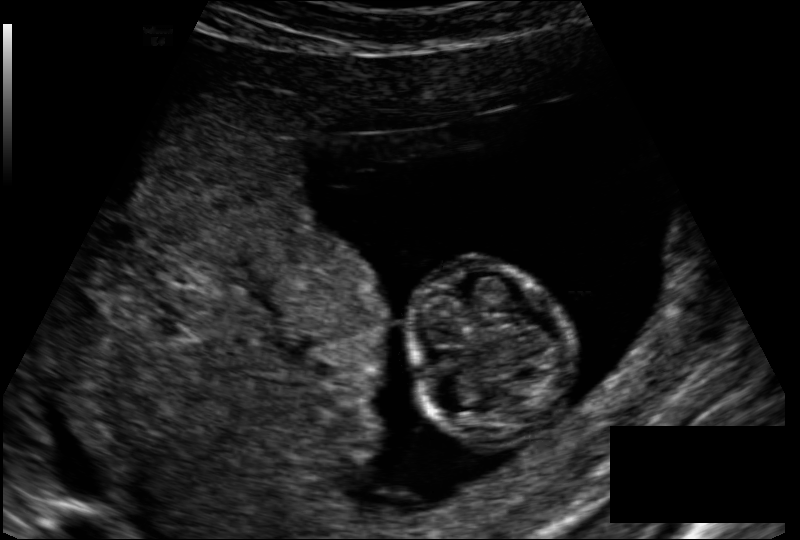
Estimate the fetal head circumference from this 2D ultrasound.

Head circumference: 72.7 mm (image width 102.1 mm).